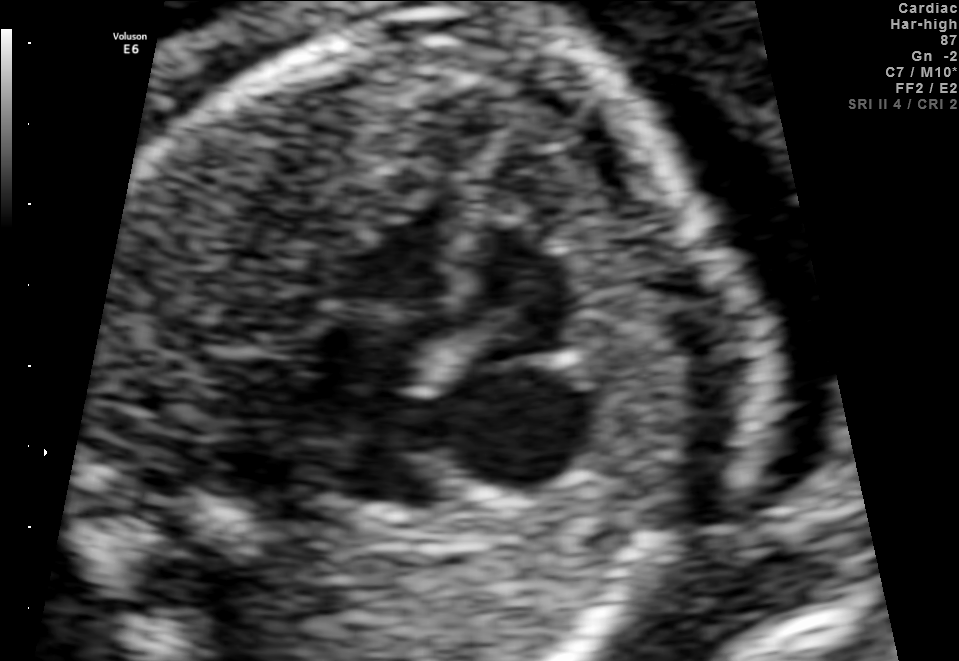
Identify the standard plane in this ultrasound image: fetal abdomen, fetal brain, fetal femur, fetal thorax, maternal cervix, or other. If it's fetal brain and one of the three standard brain planes (trans-thalamic, trans-cerebellum, trans-ventricular), name which.

Fetal thorax